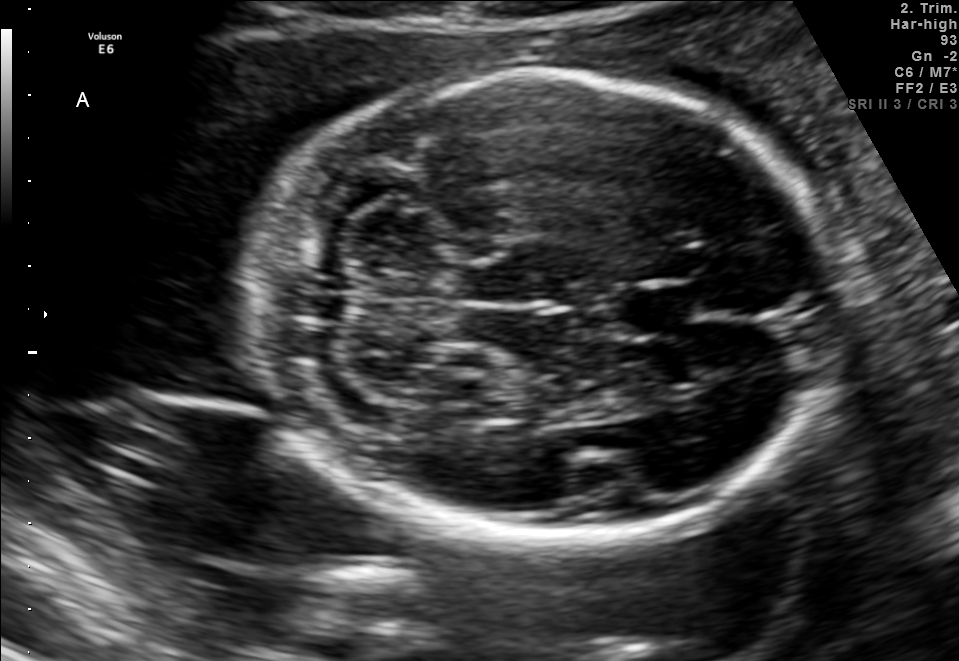
Fetal brain, trans-cerebellum plane. Give [x1,y1,x2,y2] bounding boxes for each visible structure among: fetal head, CSP, LV.

Head: [257,74,836,541]
CSP: [615,279,697,340]